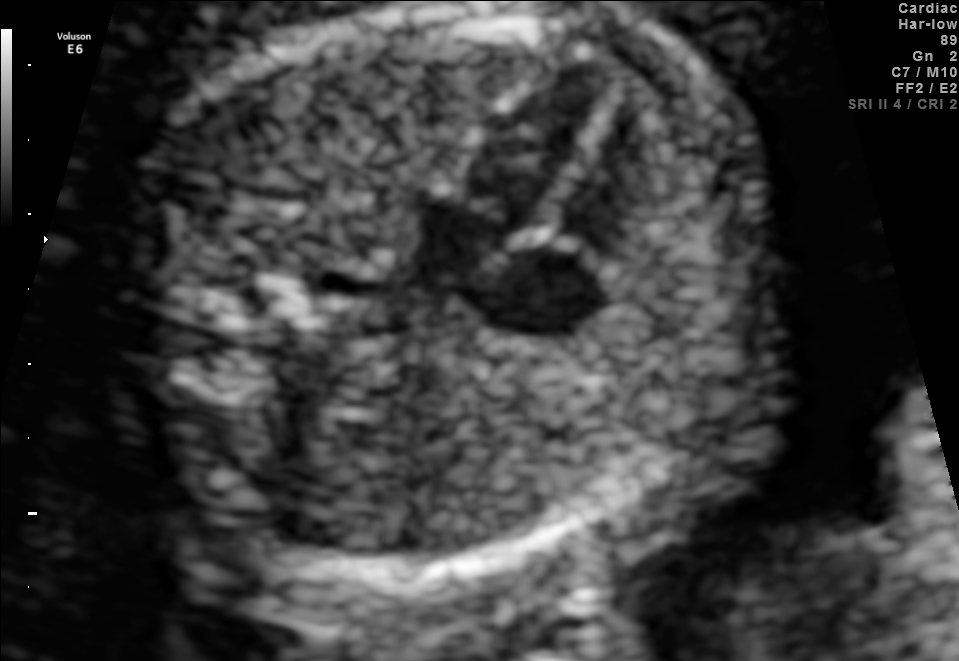
Identify the standard plane in this ultrasound image: fetal abdomen, fetal brain, fetal femur, fetal thorax, maternal cervix, or other. If it's fetal brain and one of the three standard brain planes (trans-thalamic, trans-cerebellum, trans-ventricular), name which.

Fetal thorax